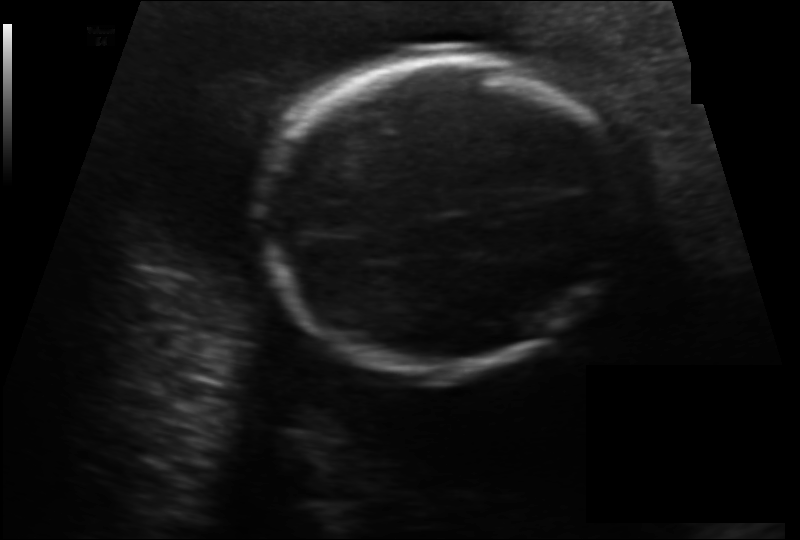
From this fetal ultrasound, estimate the head circumference (image width 124.9 mm).

Head circumference: 171.4 mm.